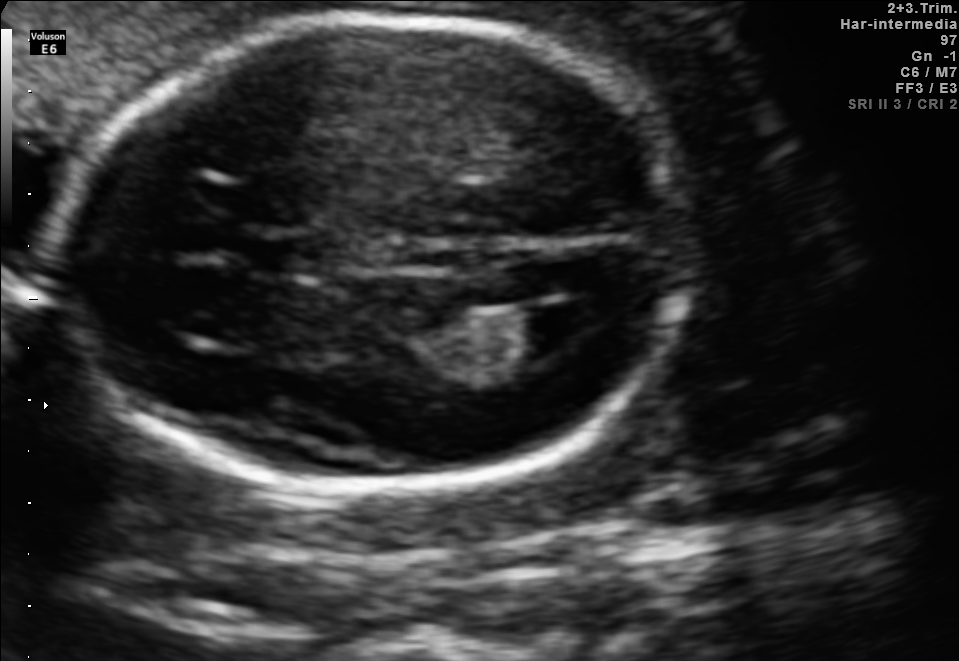
In this fetal brain, trans-ventricular plane, give the bounding box of the lateral ventricle.

[516,294,607,360]